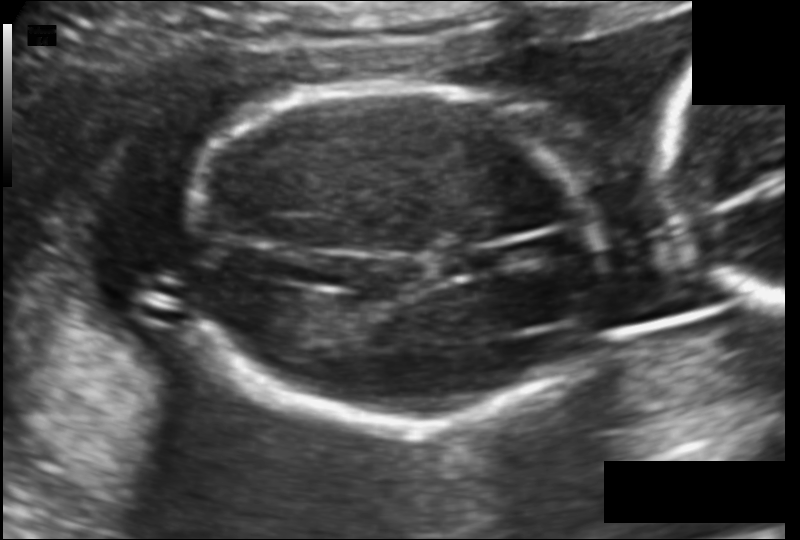
Measure the fetal head circumference shown in this ultrasound image. Image width: 94.3 mm.

Head circumference: 146.4 mm.